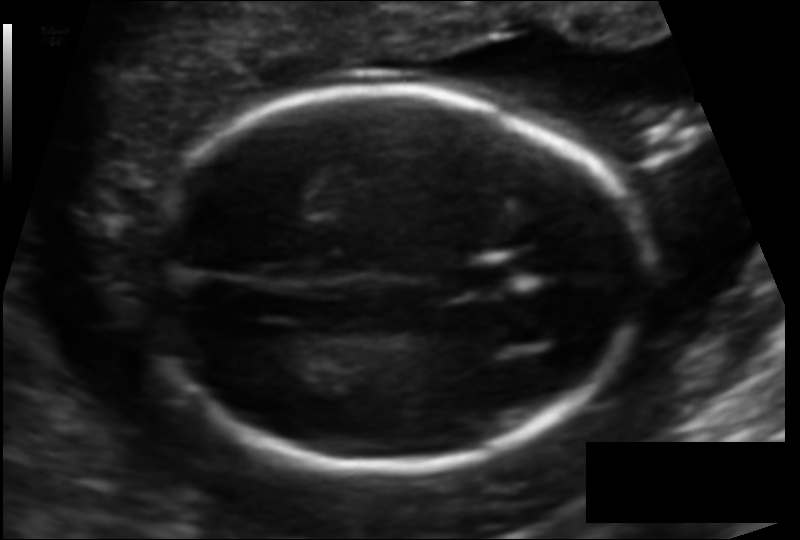
In this fetal head ultrasound, give the bounding box of the cavum septum pellucidum. Image width: 91.5 mm.

[443,256,512,300]